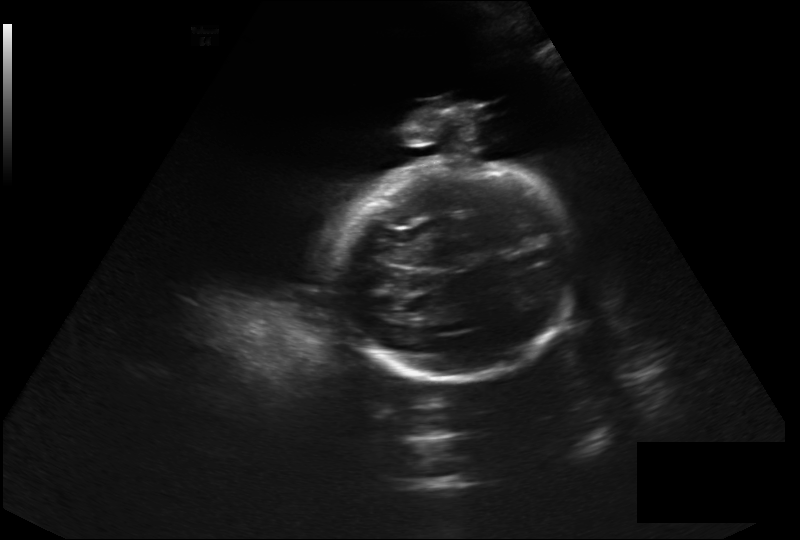
Measure the fetal head circumference shown in this ultrasound image. Image width: 261.1 mm.

Head circumference: 245.3 mm.